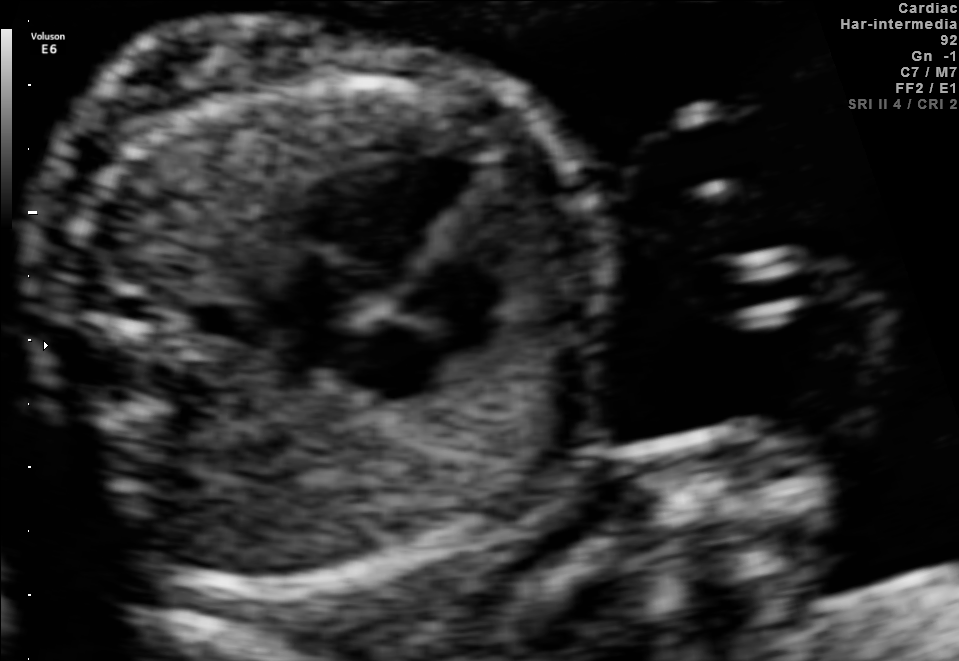
This is a 2D ultrasound frame. Does it show fetal abdomen, fetal brain, fetal femur, fetal thorax, maternal cervix, or other? If it's fetal brain and one of the three standard brain planes (trans-thalamic, trans-cerebellum, trans-ventricular), name which.

Fetal thorax